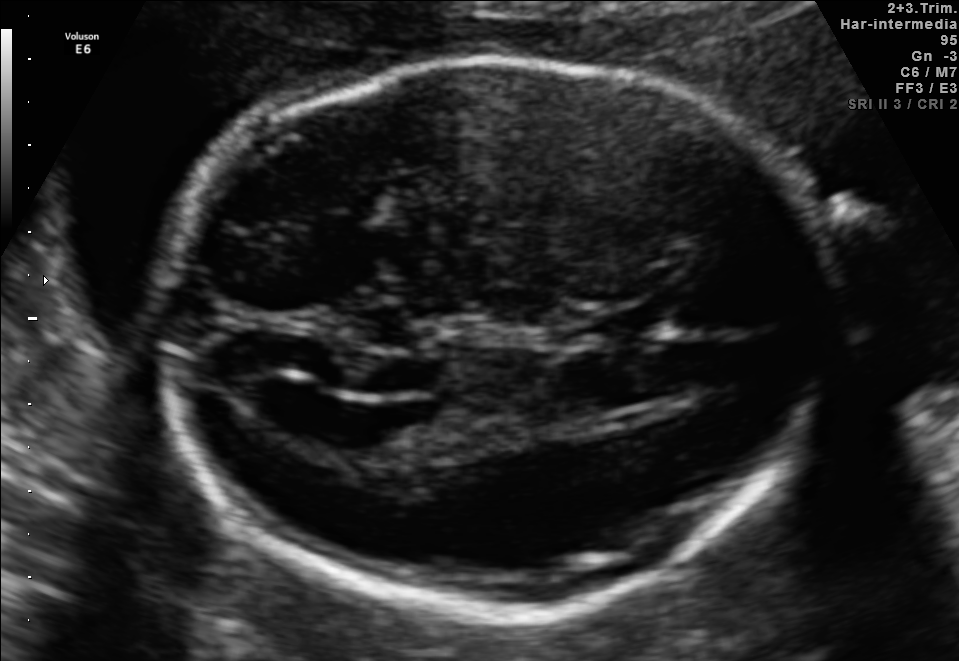
In this fetal brain, trans-ventricular plane, give bounding boxes for the head outline, cavum septum pellucidum (CSP), and lateral ventricle (LV), where visible.

Head: [143,47,864,626]